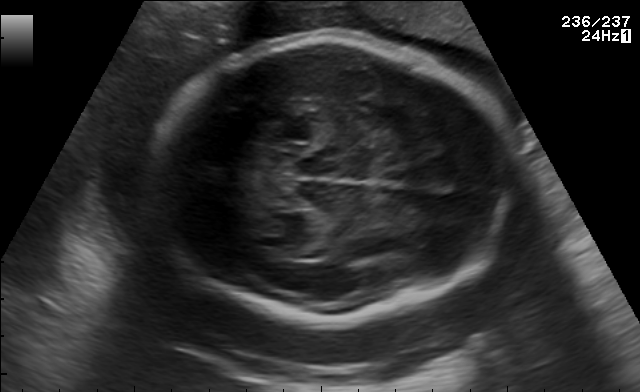
Identify the standard plane in this ultrasound image: fetal abdomen, fetal brain, fetal femur, fetal thorax, maternal cervix, or other. If it's fetal brain and one of the three standard brain planes (trans-thalamic, trans-cerebellum, trans-ventricular), name which.

Fetal brain (trans-thalamic plane)